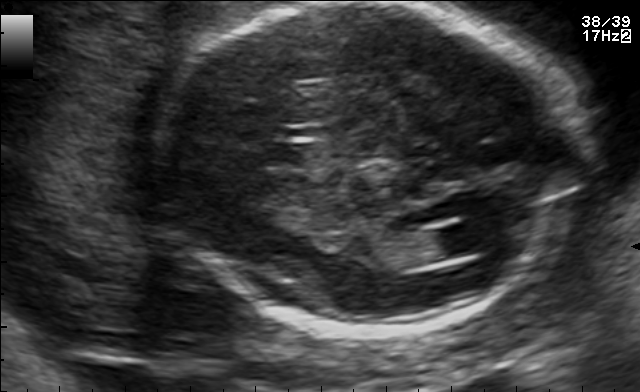
In this fetal brain, trans-ventricular plane, give bounding boxes for the head outline, cavum septum pellucidum (CSP), and lateral ventricle (LV), where visible.

Head: [152,2,583,336]
Lateral ventricle: [423,217,494,262]